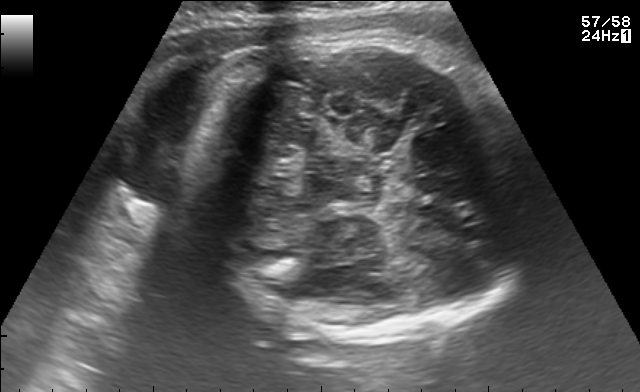
In this fetal brain, trans-thalamic plane, give the bounding box of the fetal head.

[186,36,531,334]